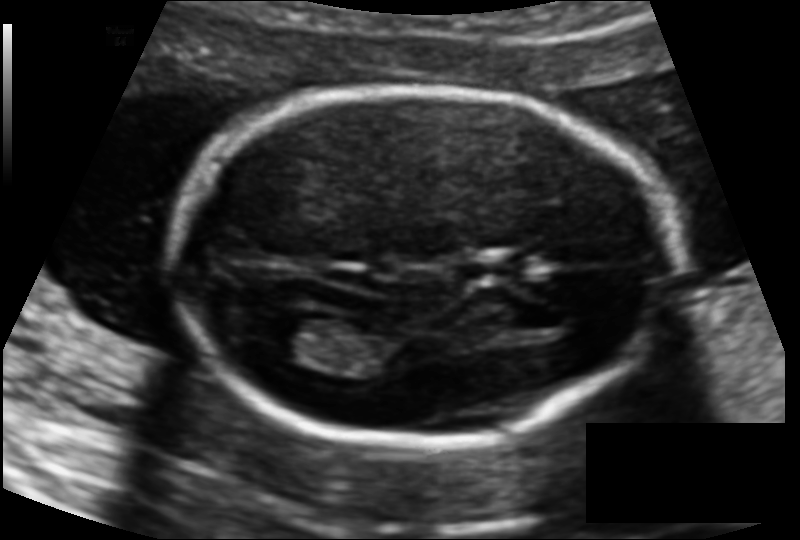
Fetal head ultrasound. Image width: 91.5 mm. Give [x1,y1,x2,y2] bounding boxes for each visible structure among: fetal head, CSP, LV.

Head: [173,86,677,444]
CSP: [453,255,517,285]
Lateral ventricle: [257,312,334,366]